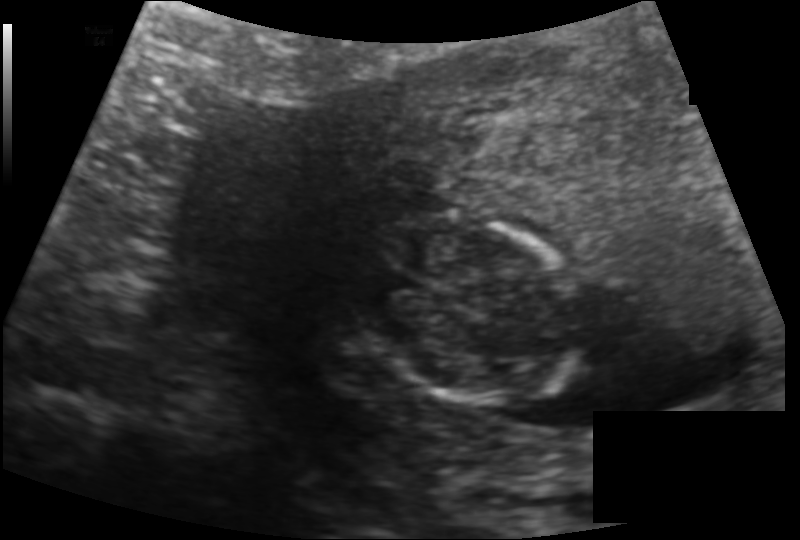
From this fetal ultrasound, estimate the head circumference (image width 102.6 mm).

Head circumference: 87.0 mm.